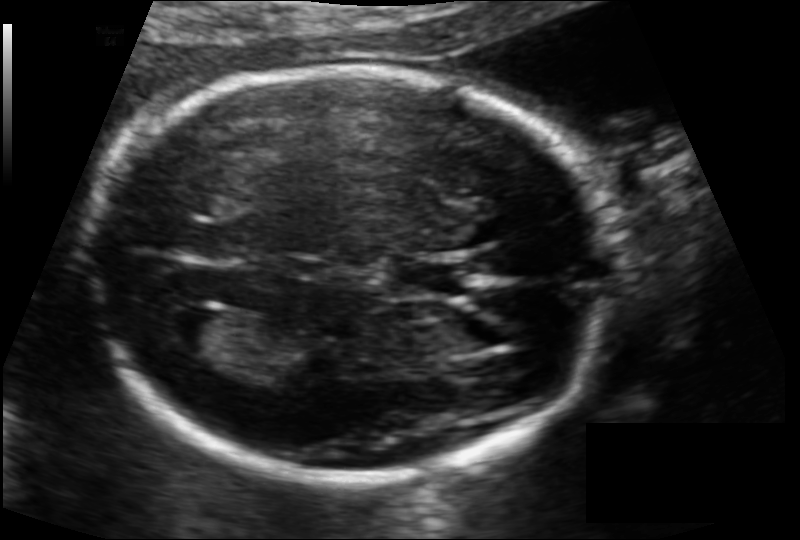
Measure the fetal head circumference shown in this ultrasound image. Image width: 91.1 mm.

Head circumference: 172.2 mm.